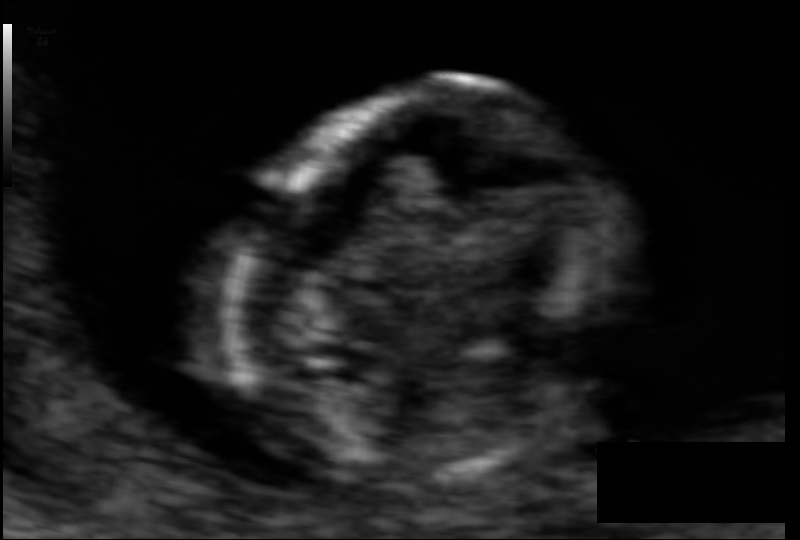
In this fetal head ultrasound, give the bounding box of the fetal head. Image width: 44.4 mm.

[233,80,606,488]